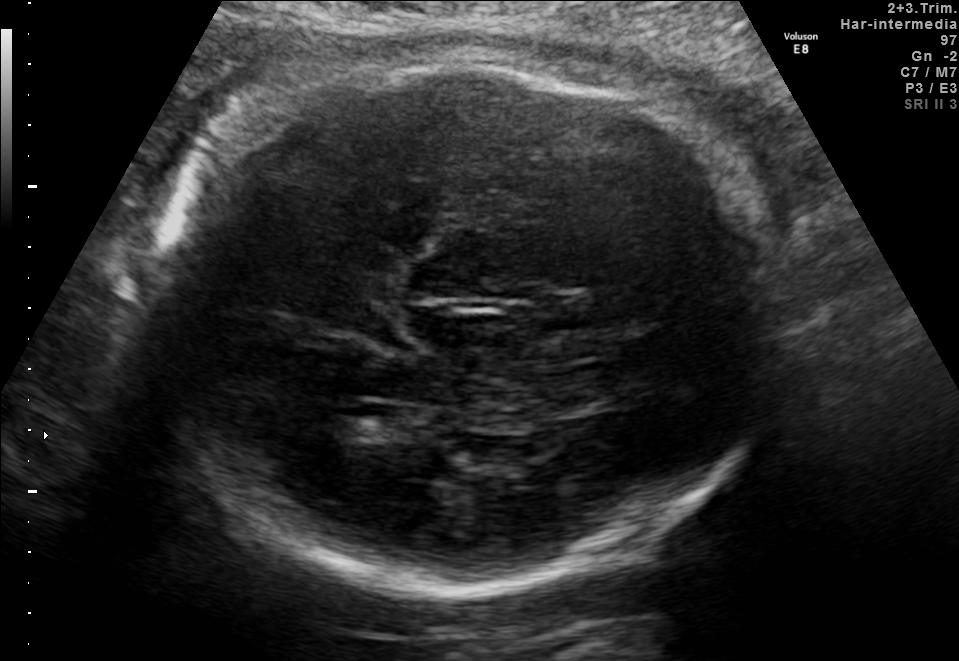
Fetal brain, trans-thalamic plane. Where is the fetal head?

Head bounding box: [148,63,789,588]